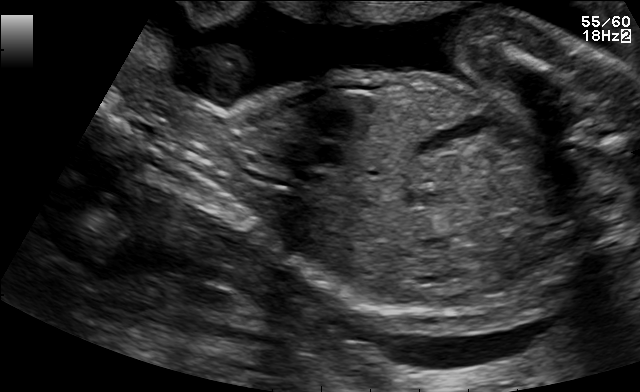
This is a 2D ultrasound frame. Does it show fetal abdomen, fetal brain, fetal femur, fetal thorax, maternal cervix, or other? If it's fetal brain and one of the three standard brain planes (trans-thalamic, trans-cerebellum, trans-ventricular), name which.

Other